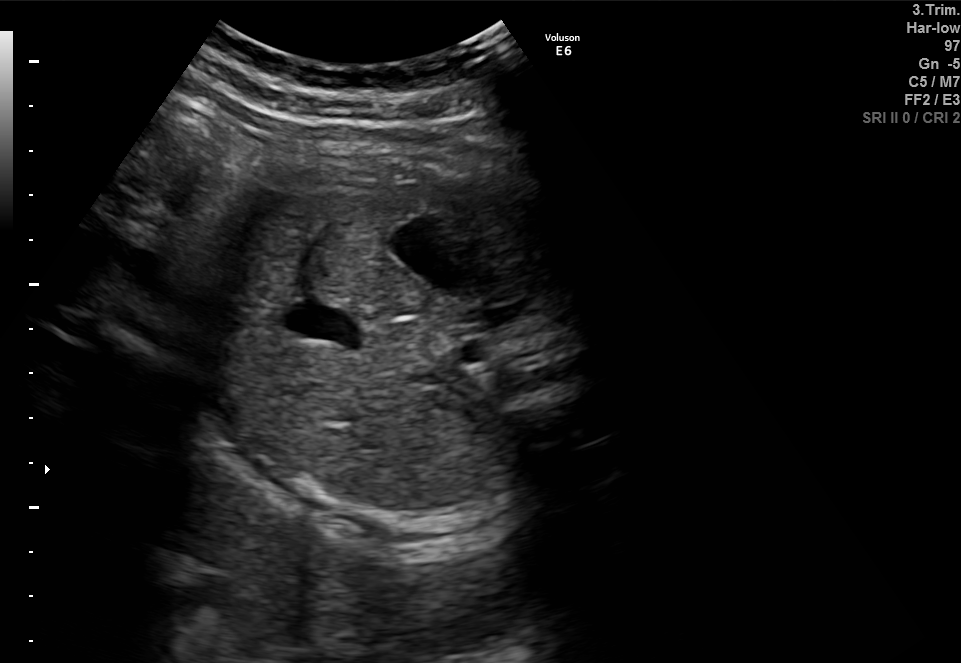
Classify this ultrasound image as one of these — fetal abdomen, fetal brain, fetal femur, fetal thorax, maternal cervix, or other. If it's fetal brain and one of the three standard brain planes (trans-thalamic, trans-cerebellum, trans-ventricular), name which.

Other